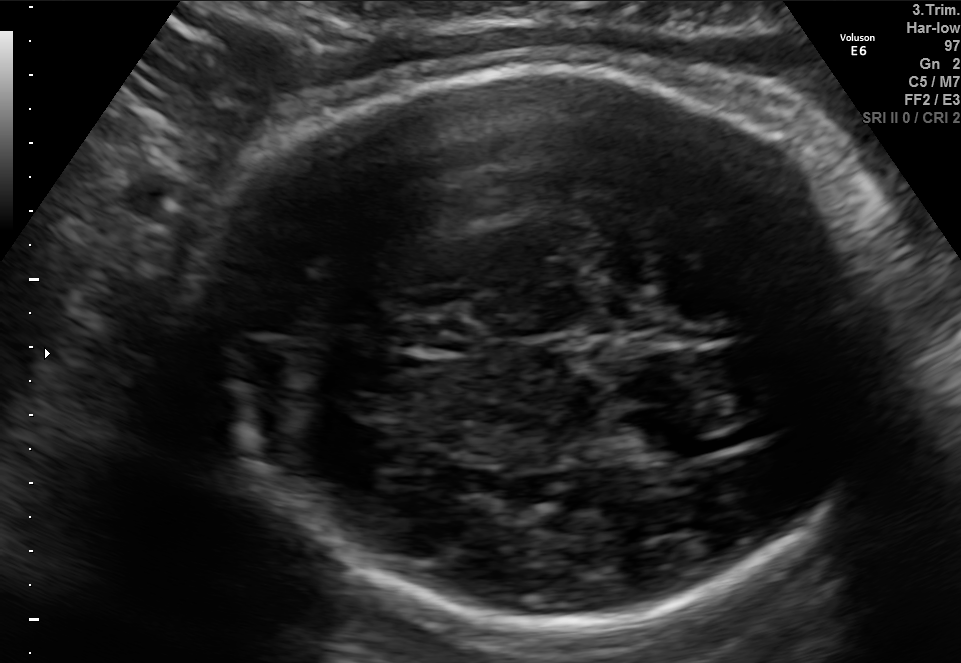
Fetal brain, trans-thalamic plane. Locate the fetal head.

Head: [202,62,883,627]